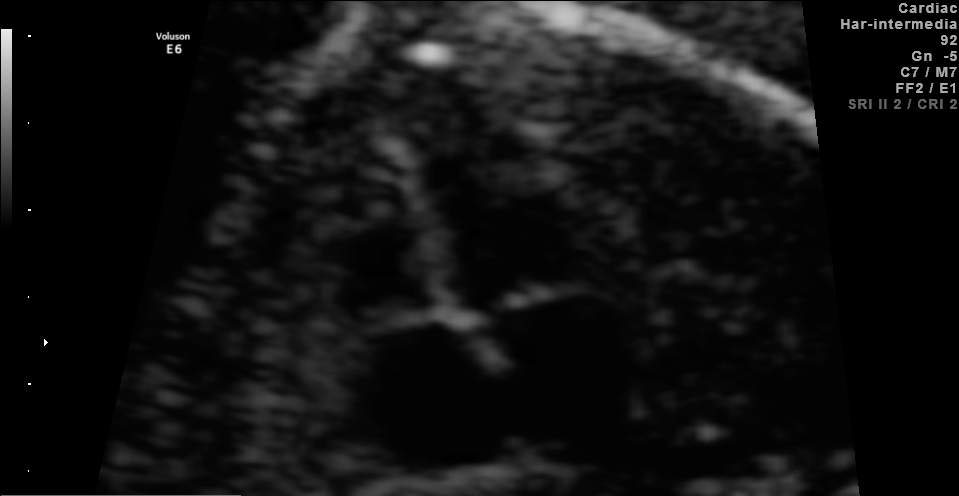
This is a 2D ultrasound frame. Does it show fetal abdomen, fetal brain, fetal femur, fetal thorax, maternal cervix, or other? If it's fetal brain and one of the three standard brain planes (trans-thalamic, trans-cerebellum, trans-ventricular), name which.

Fetal thorax